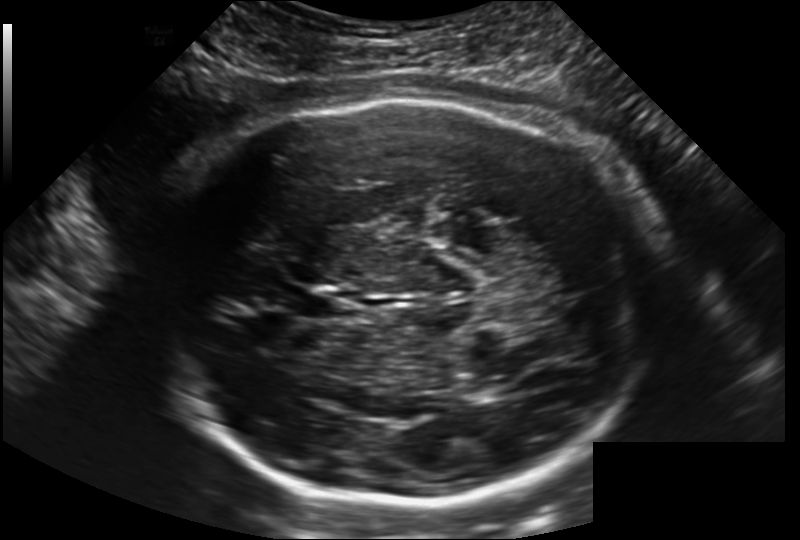
In this fetal head ultrasound, give the bounding box of the fetal head. Image width: 161.6 mm.

[160,97,655,507]